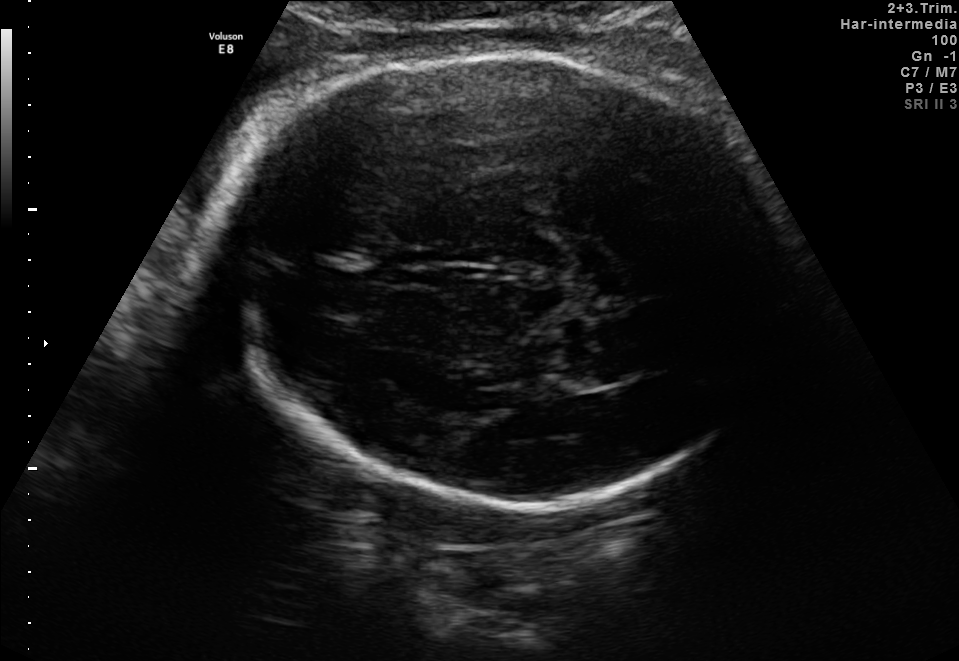
In this fetal brain, trans-thalamic plane, give bounding boxes for the head outline, cavum septum pellucidum (CSP), and lateral ventricle (LV), where visible.

Head: [219,52,788,513]